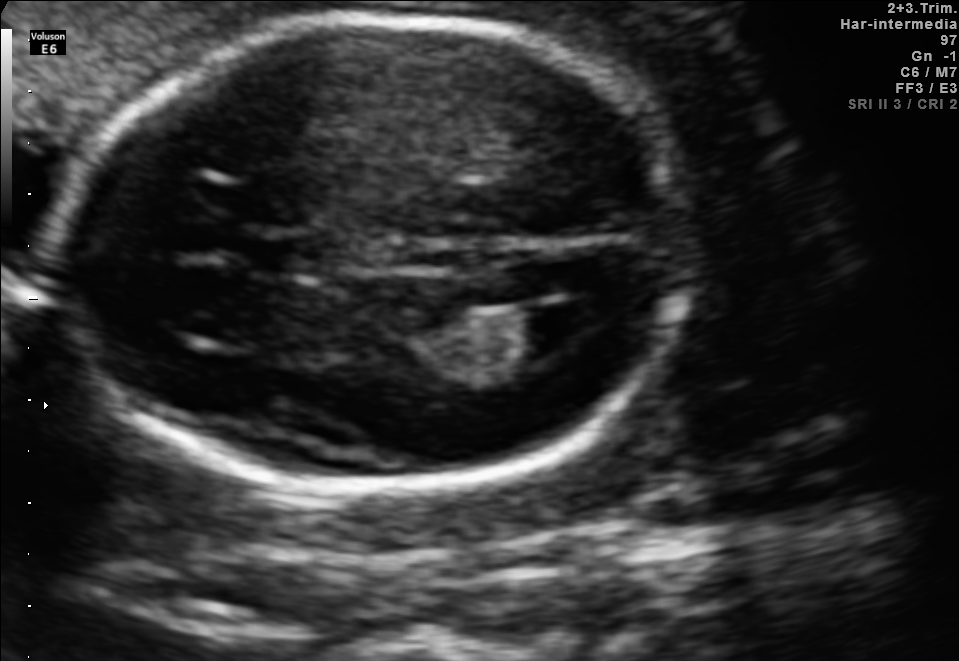
Fetal brain, trans-ventricular plane. Locate the fetal head.

Head: [54,9,703,502]